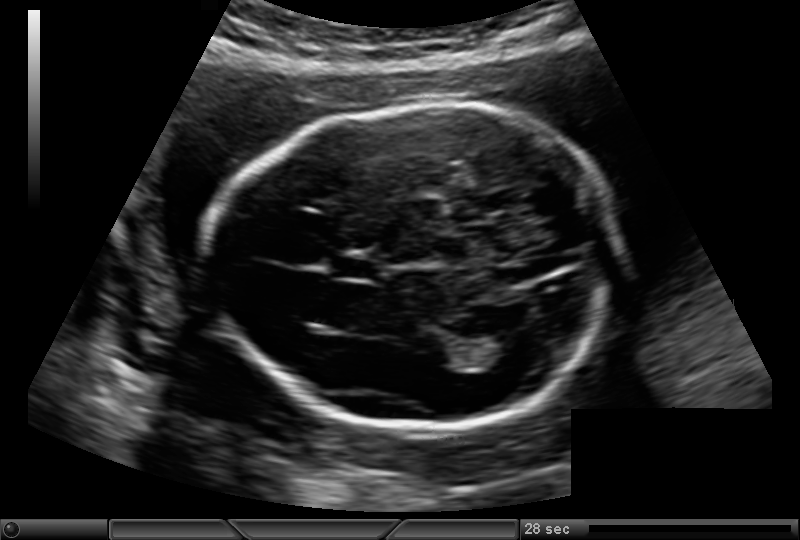
What is the fetal head circumference? Image width is 117.2 mm.

178.0 mm